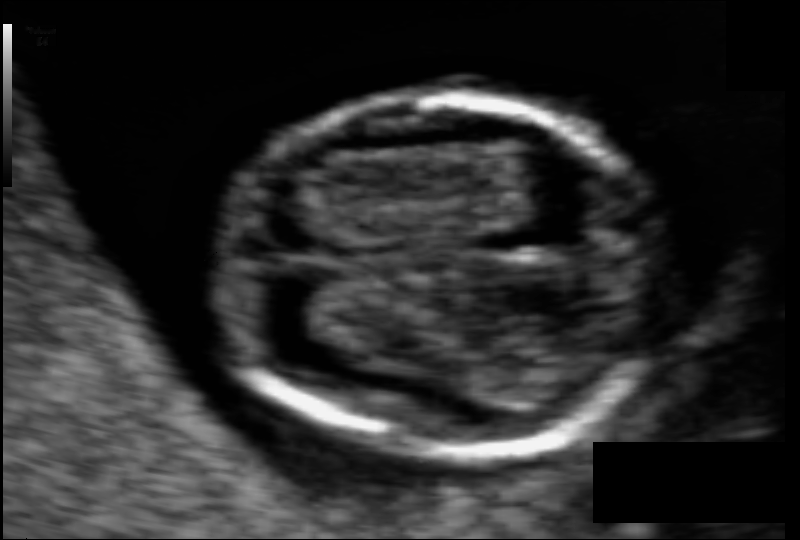
What is the fetal head circumference? Image width is 44.9 mm.

73.0 mm